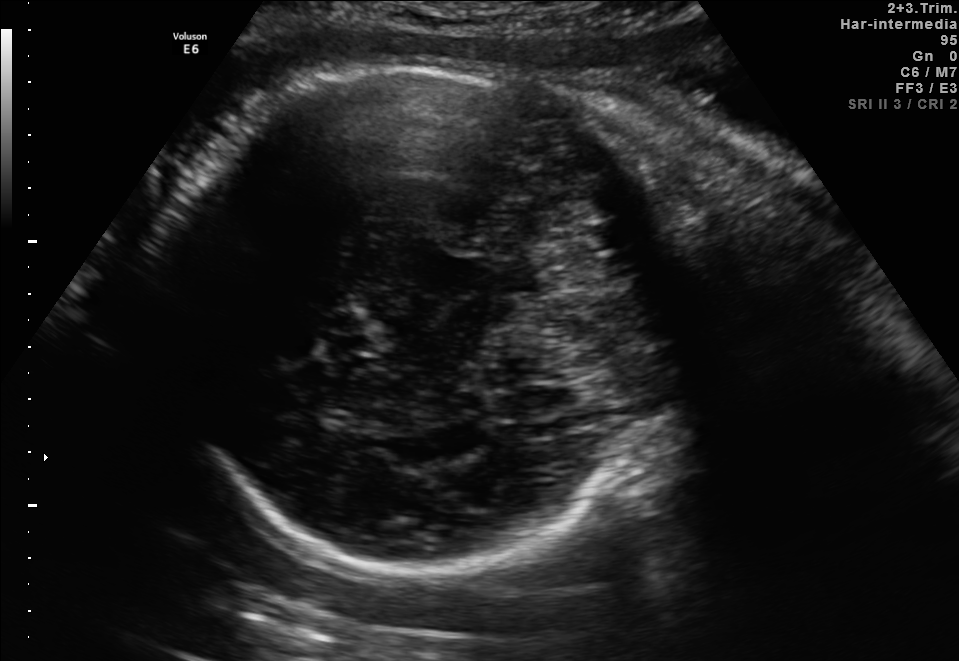
In this fetal brain, trans-cerebellum plane, give the bounding box of the fetal head.

[165,62,672,571]